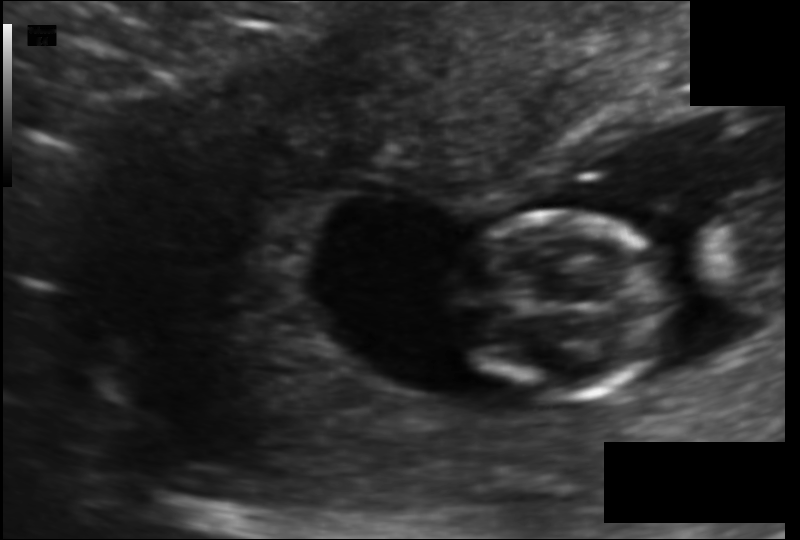
Fetal head ultrasound. Image width: 82.9 mm. Where is the fetal head?

Head bounding box: [450,212,670,400]